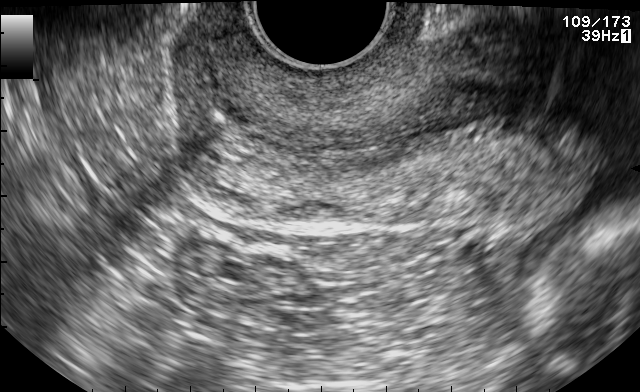
Which standard ultrasound plane is shown: fetal abdomen, fetal brain, fetal femur, fetal thorax, maternal cervix, or other? If it's fetal brain and one of the three standard brain planes (trans-thalamic, trans-cerebellum, trans-ventricular), name which.

Maternal cervix